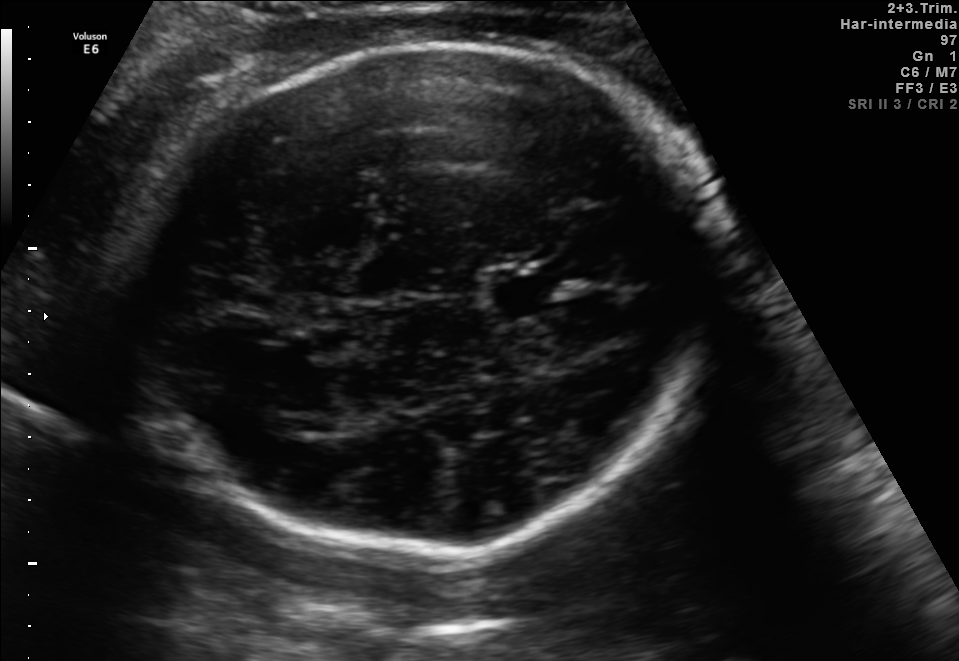
In this fetal brain, trans-thalamic plane, give the bounding box of the cavum septum pellucidum.

[485,267,562,319]